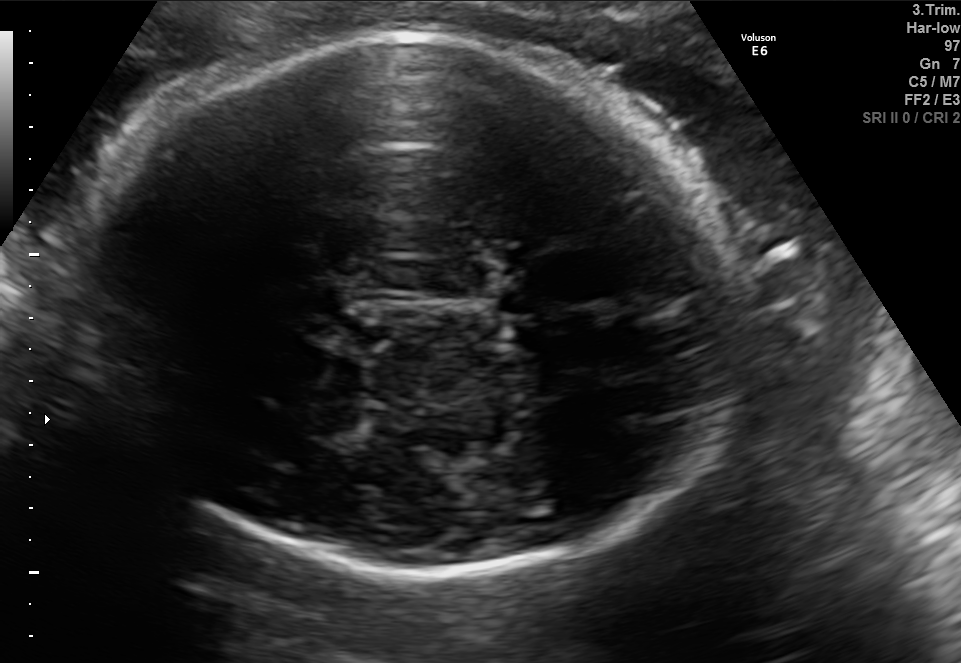
This is a 2D ultrasound frame. Does it show fetal abdomen, fetal brain, fetal femur, fetal thorax, maternal cervix, or other? If it's fetal brain and one of the three standard brain planes (trans-thalamic, trans-cerebellum, trans-ventricular), name which.

Fetal brain (trans-thalamic plane)